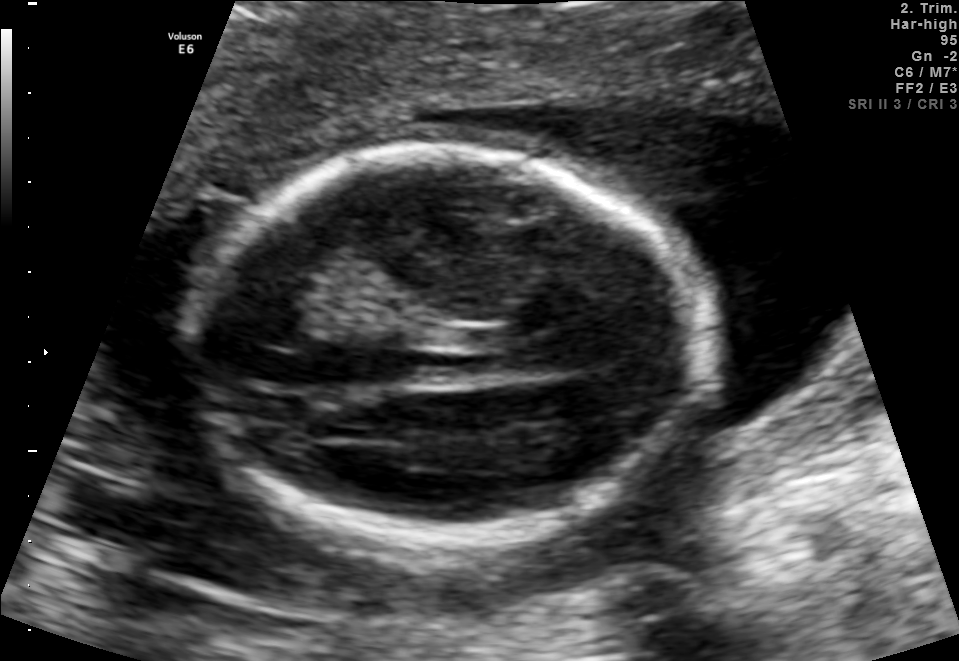
In this fetal brain, trans-thalamic plane, give the bounding box of the fetal head.

[182,147,703,538]